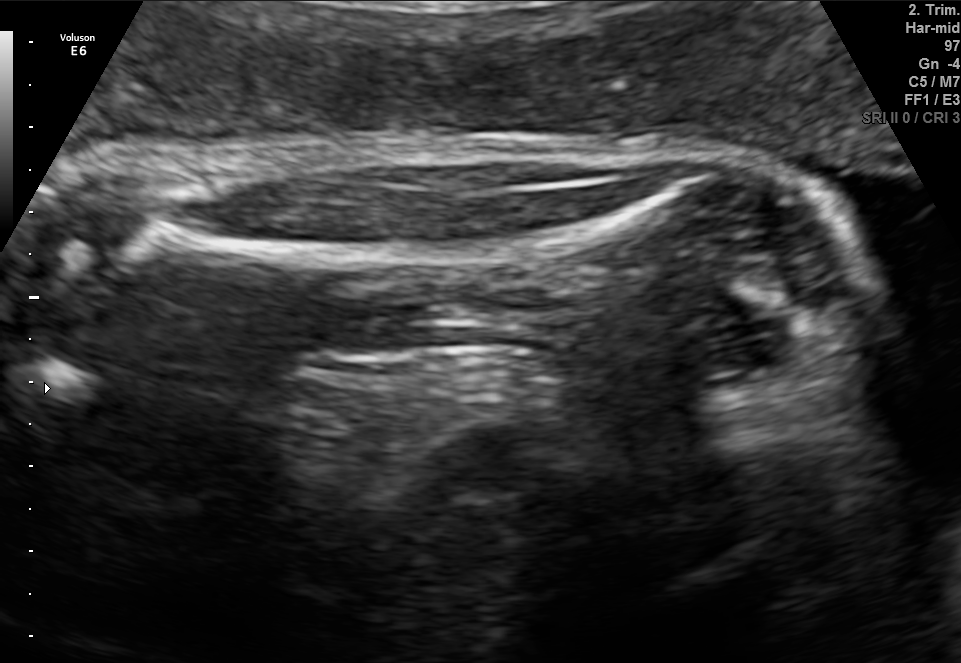
Classify this ultrasound image as one of these — fetal abdomen, fetal brain, fetal femur, fetal thorax, maternal cervix, or other. If it's fetal brain and one of the three standard brain planes (trans-thalamic, trans-cerebellum, trans-ventricular), name which.

Fetal femur